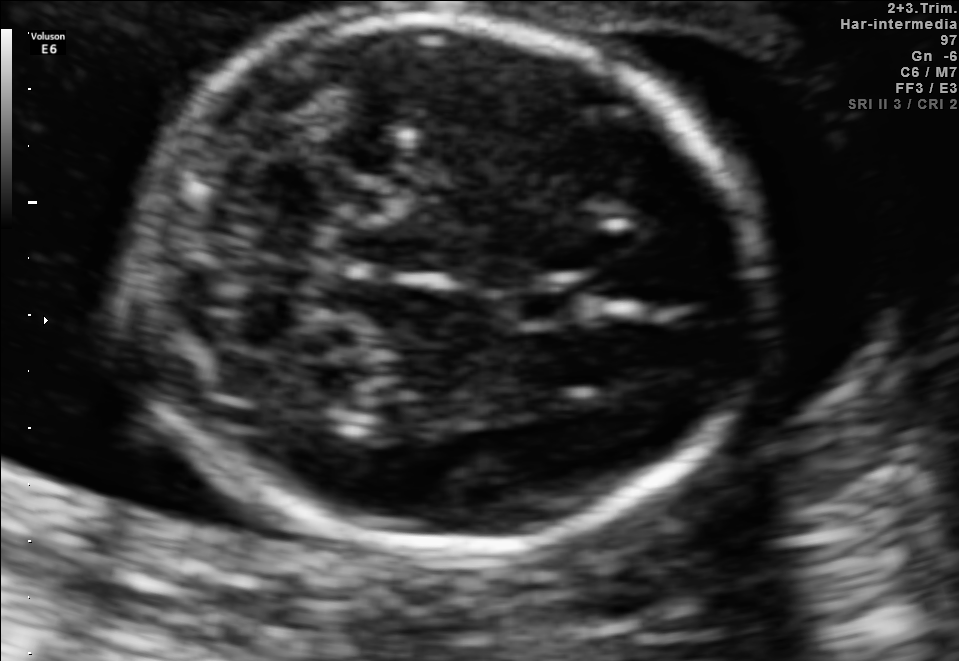
Fetal brain, trans-cerebellum plane. Locate the fetal head.

Head: [138,13,757,552]